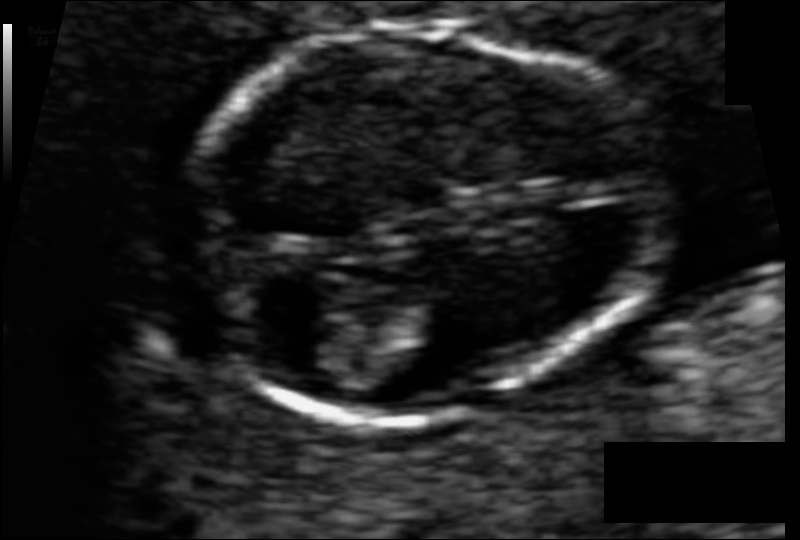
Estimate the fetal head circumference from this 2D ultrasound. Image width: 43.8 mm.

Head circumference: 75.9 mm.